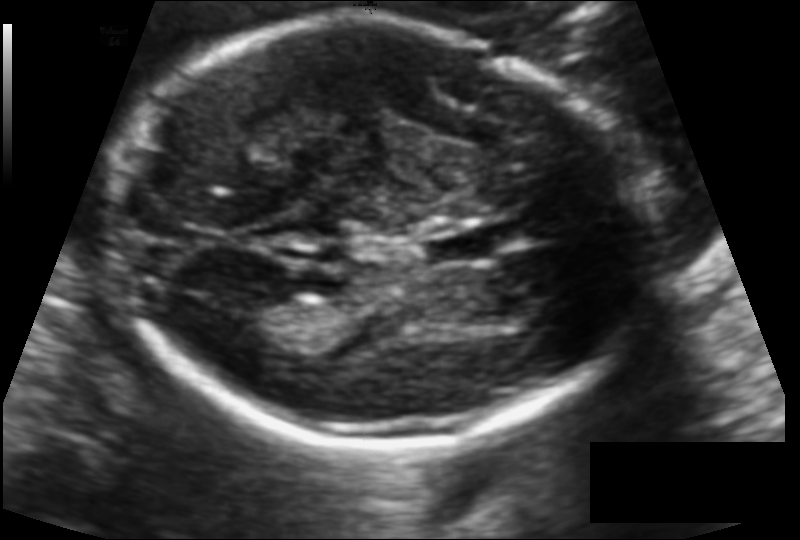
Fetal head ultrasound. Image width: 90.9 mm. Locate the fetal head and, if visible, the cavum septum pellucidum (CSP) and lateral ventricle (LV). Give bounding boxes as [x1,y1,x2,y2].

Head: [110,20,650,444]
CSP: [417,221,499,270]
Lateral ventricle: [231,287,309,345]